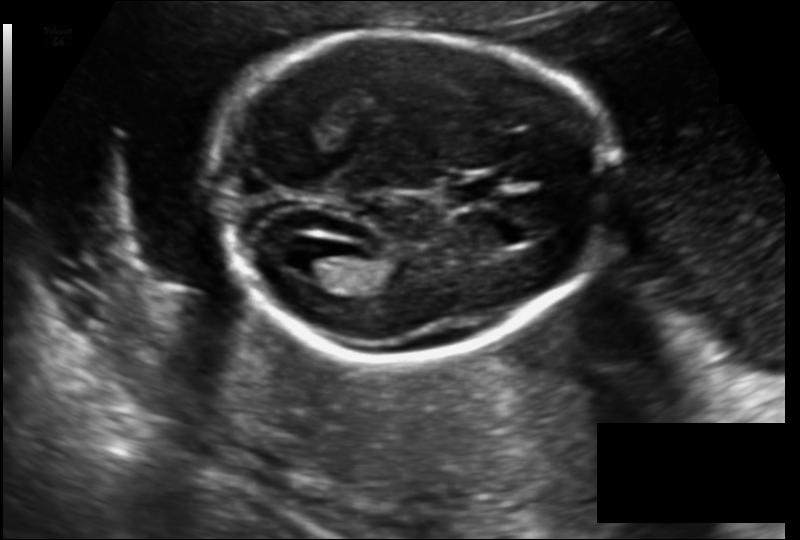
Fetal head ultrasound. Image width: 113.3 mm. Where is the fetal head?

Head bounding box: [214,32,610,361]